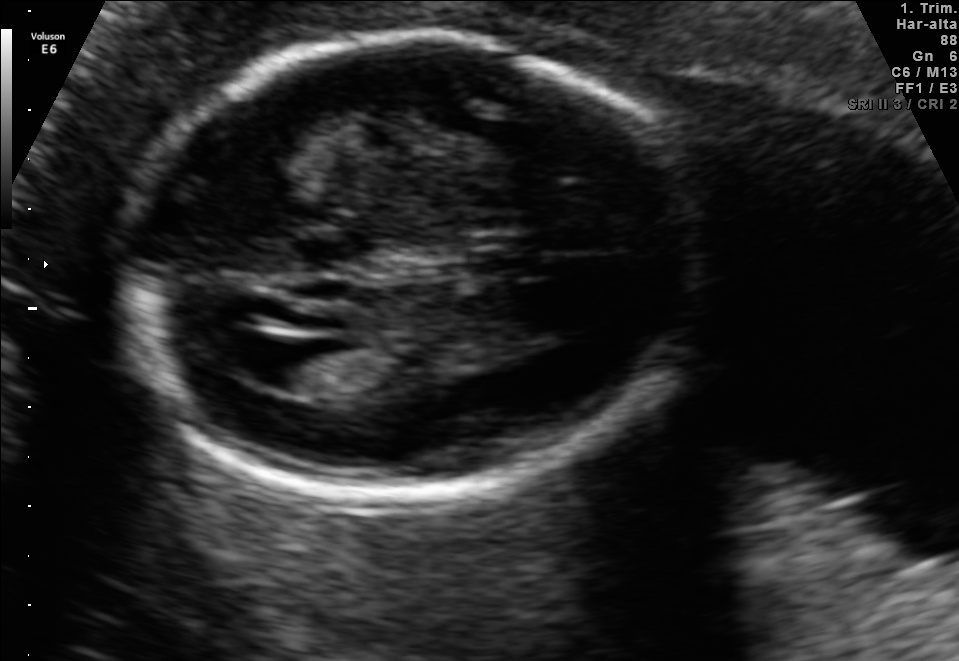
Fetal brain, trans-ventricular plane. Where is the cavum septum pellucidum?

CSP bounding box: [474,246,547,280]